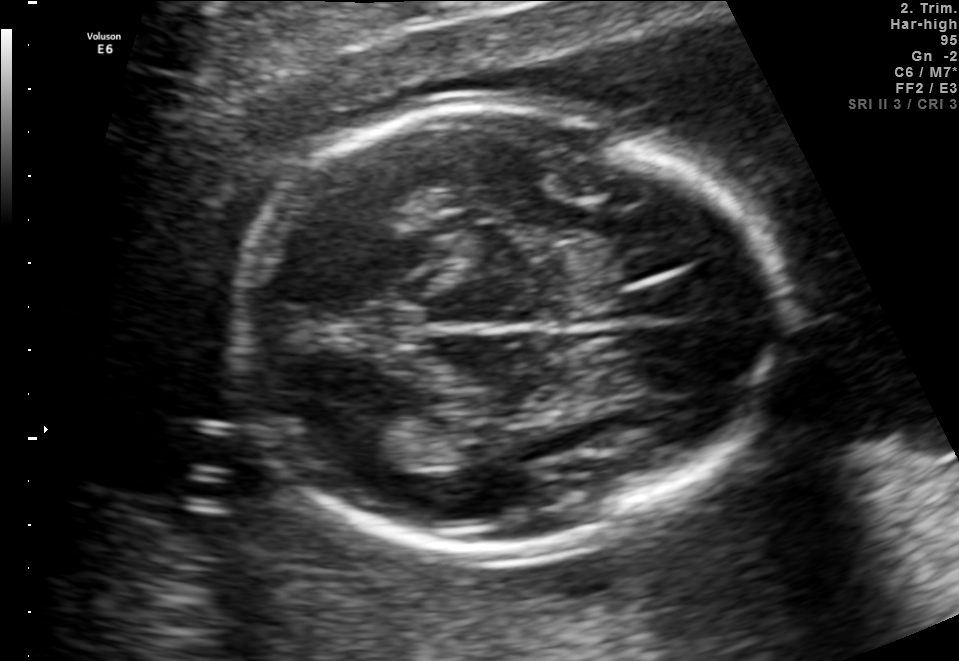
In this fetal brain, trans-thalamic plane, give the bounding box of the lateral ventricle.

[334,417,422,471]